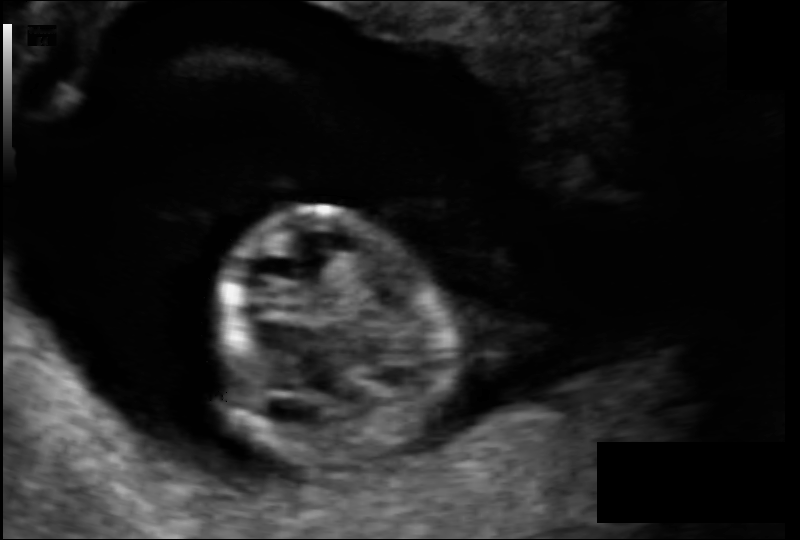
Fetal head ultrasound. Image width: 78.9 mm. Locate the fetal head and, if visible, the cavum septum pellucidum (CSP) and lateral ventricle (LV). Give bounding boxes as [x1,y1,x2,y2].

Head: [213,208,450,465]